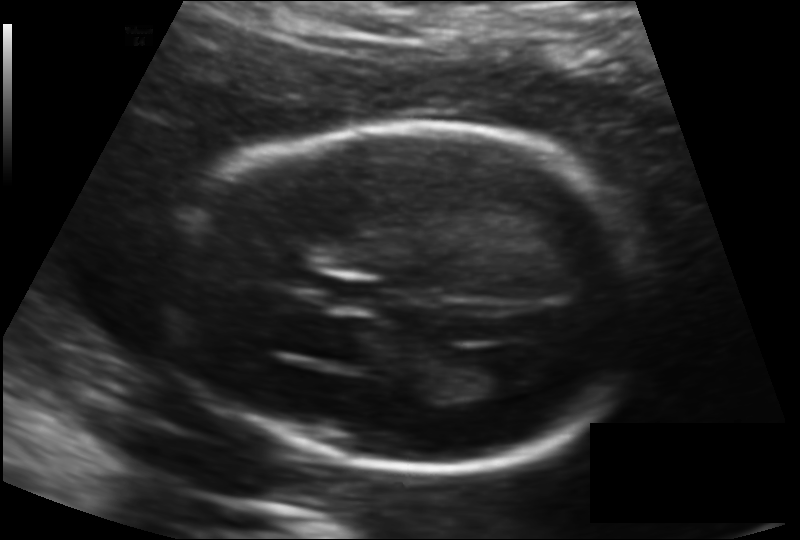
Fetal head ultrasound. Image width: 108.1 mm. Give [x1,y1,x2,y2] bounding boxes for each visible structure among: fetal head, CSP, LV.

Head: [166,123,649,469]
CSP: [331,278,386,313]
Lateral ventricle: [470,359,521,397]